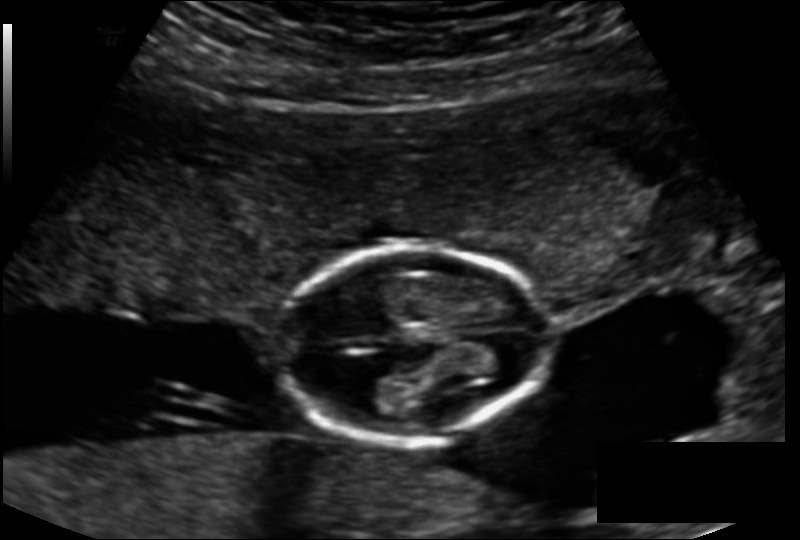
In this fetal head ultrasound, give the bounding box of the fetal head. Image width: 114.3 mm.

[277,247,546,440]